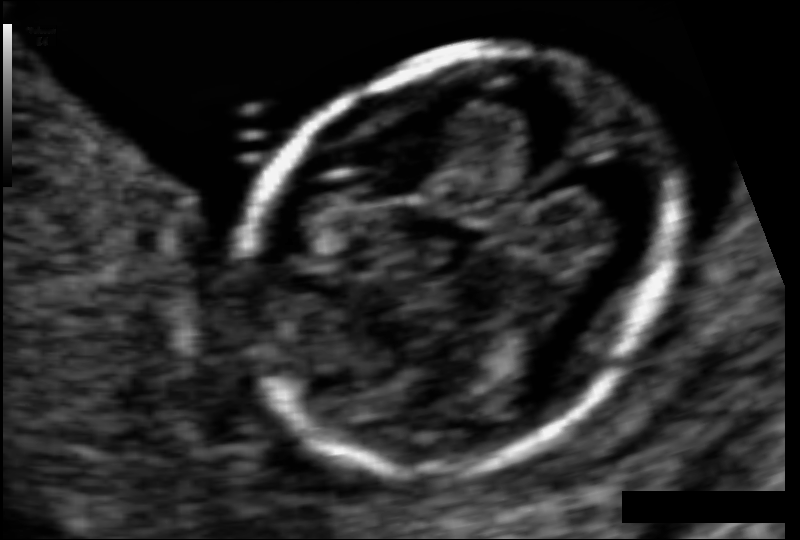
Measure the fetal head circumference shown in this ultrasound image. Image width: 48.5 mm.

Head circumference: 83.4 mm.